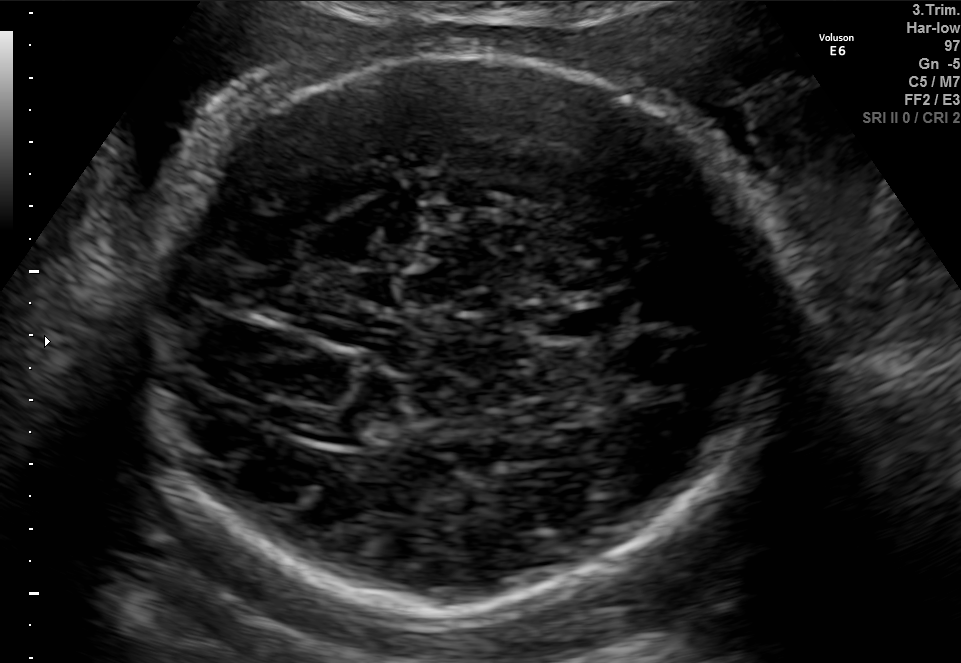
Fetal brain, trans-thalamic plane. Where is the cavum septum pellucidum?

CSP bounding box: [544,305,611,342]